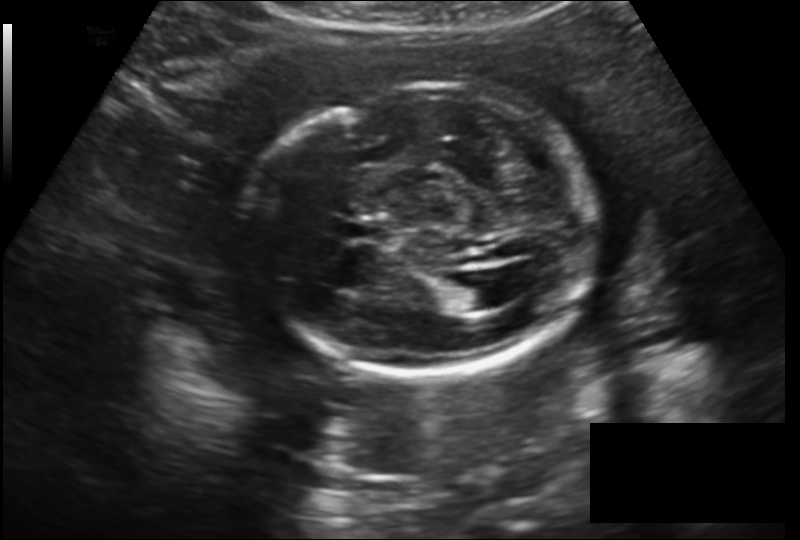
Fetal head ultrasound. Image width: 145.7 mm. Locate the fetal head.

Head: [246,85,596,373]